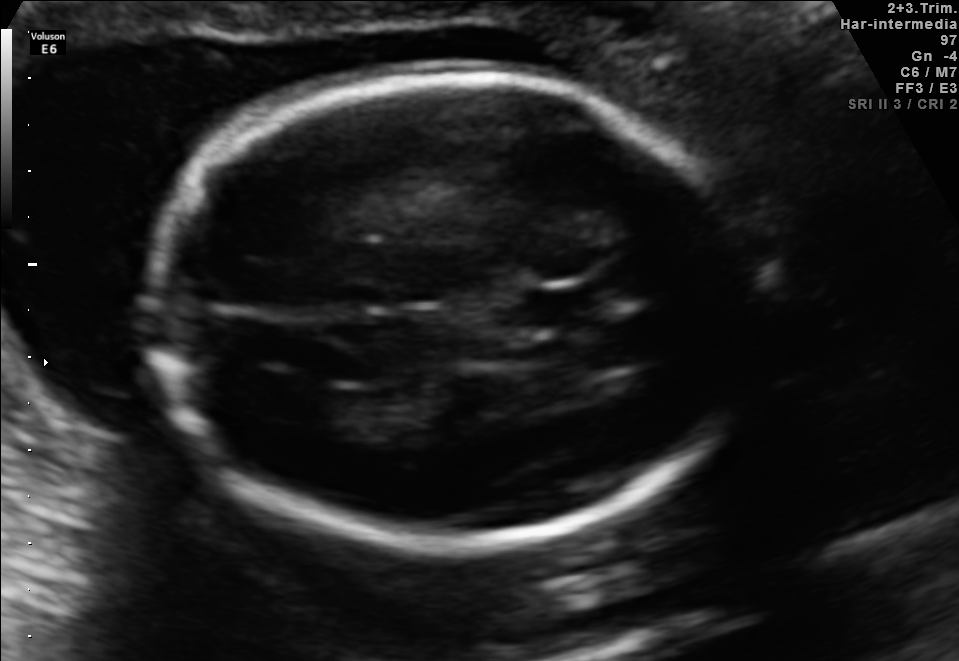
Fetal brain, trans-ventricular plane. Where is the lateral ventricle?

Lateral ventricle bounding box: [270,377,345,434]